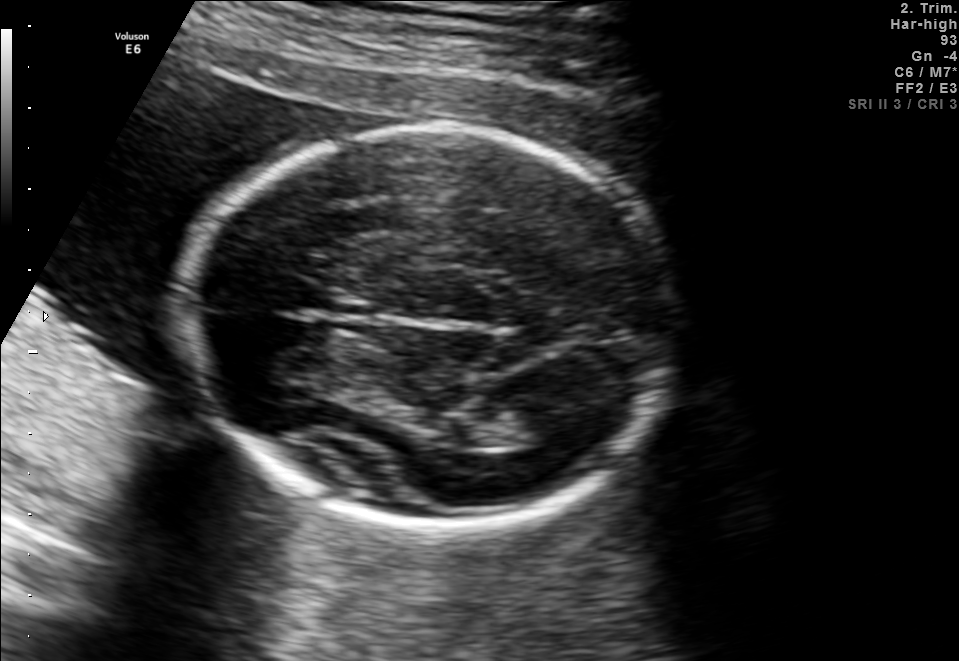
In this fetal brain, trans-thalamic plane, give bounding boxes for the head outline, cavum septum pellucidum (CSP), and lateral ventricle (LV), where visible.

Head: [183,127,676,522]
Lateral ventricle: [490,405,578,450]